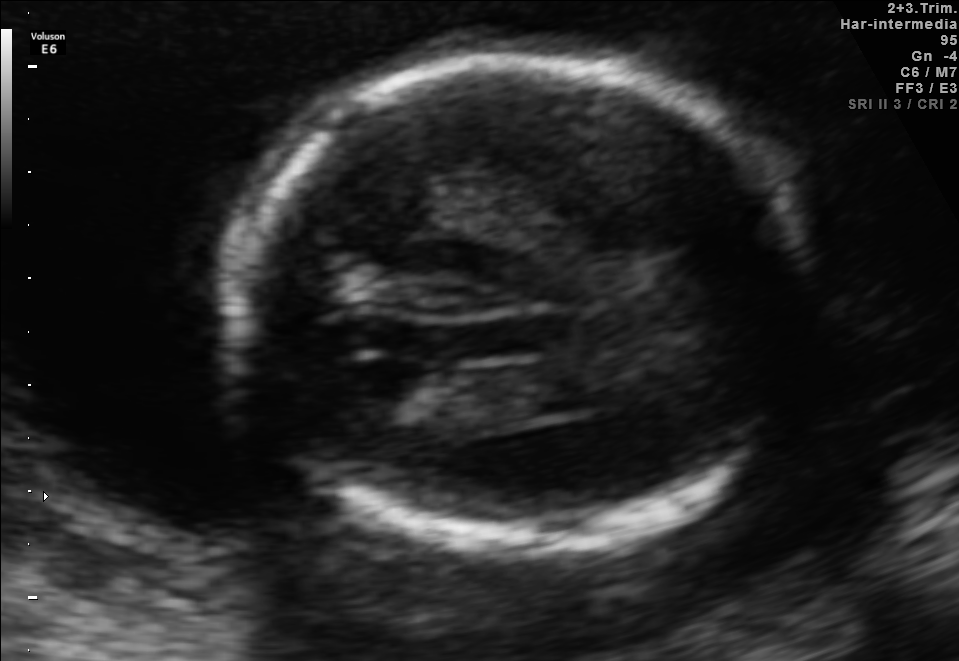
Fetal brain, trans-ventricular plane. Where is the fetal head?

Head bounding box: [213,50,830,559]